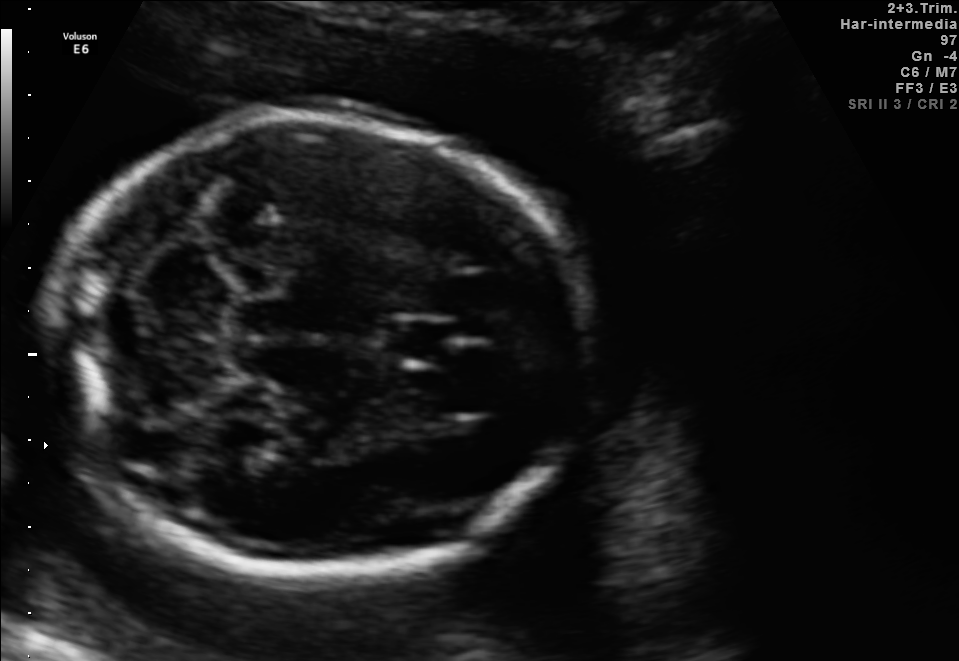
In this fetal brain, trans-cerebellum plane, give the bounding box of the cavum septum pellucidum.

[382,316,451,366]